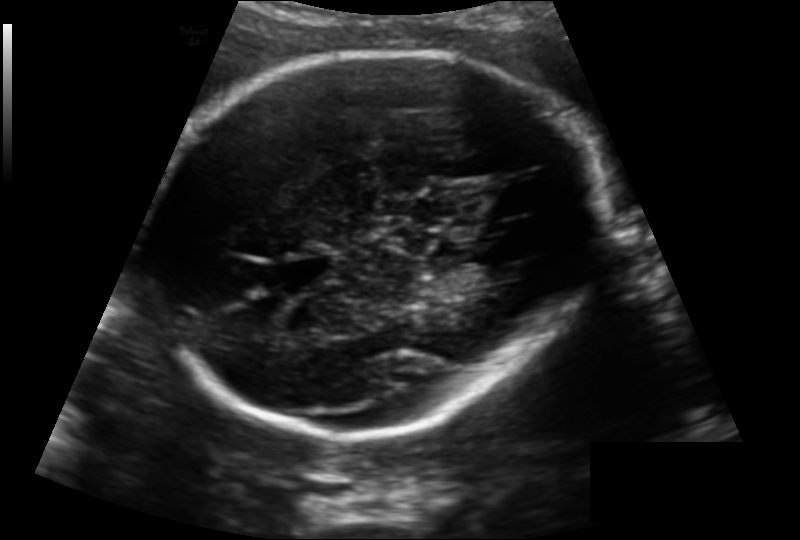
Measure the fetal head circumference shown in this ultrasound image. Image width: 130.3 mm.

Head circumference: 222.3 mm.